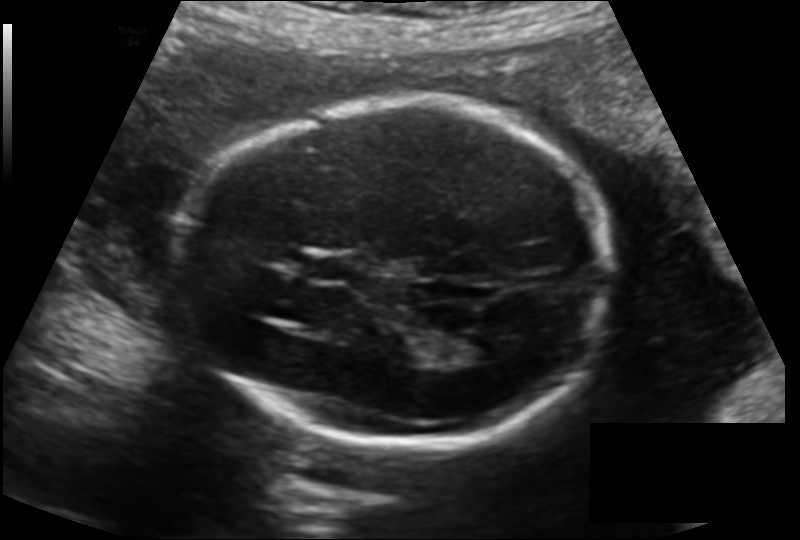
In this fetal head ultrasound, give the bounding box of the lateral ventricle. Image width: 115.3 mm.

[446,329,504,366]